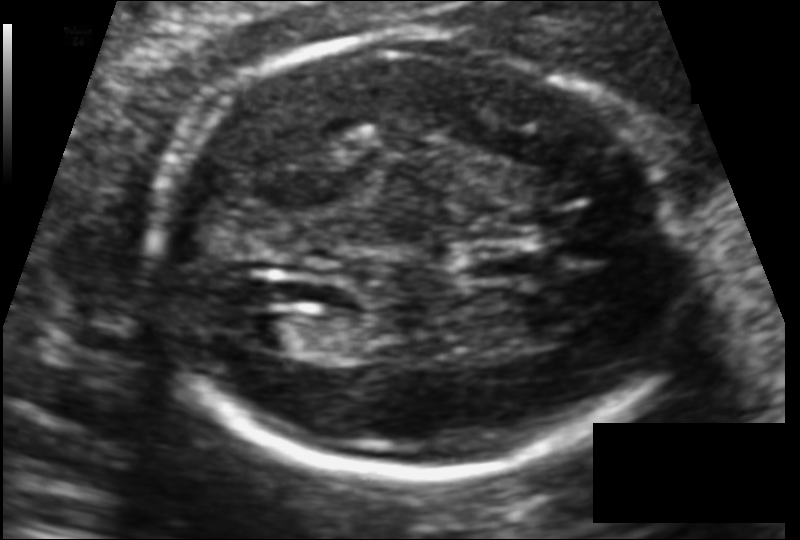
Measure the fetal head circumference shown in this ultrasound image. Image width: 88.1 mm.

Head circumference: 174.7 mm.